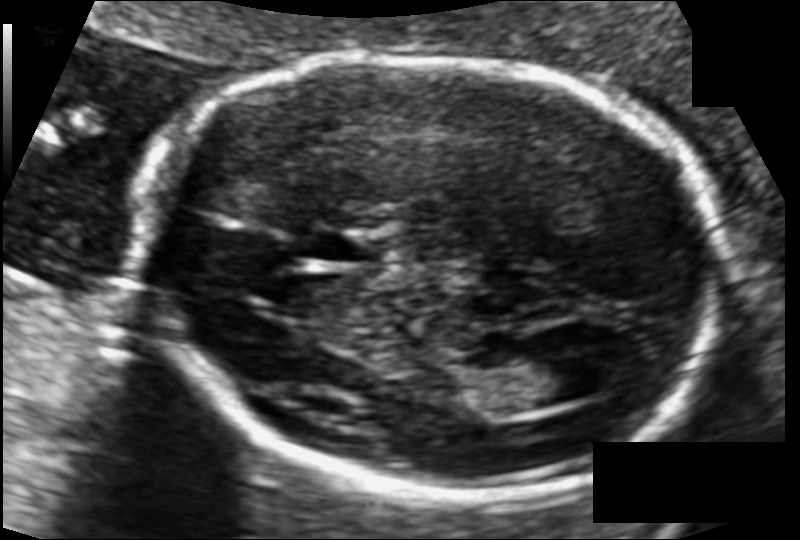
In this fetal head ultrasound, give the bounding box of the lateral ventricle. Image width: 81.0 mm.

[491,339,593,417]